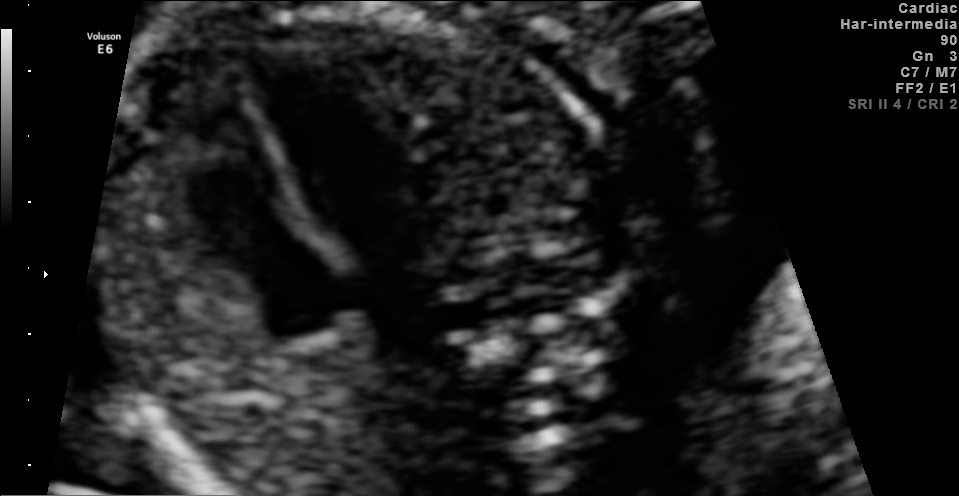
Classify this ultrasound image as one of these — fetal abdomen, fetal brain, fetal femur, fetal thorax, maternal cervix, or other. If it's fetal brain and one of the three standard brain planes (trans-thalamic, trans-cerebellum, trans-ventricular), name which.

Fetal thorax